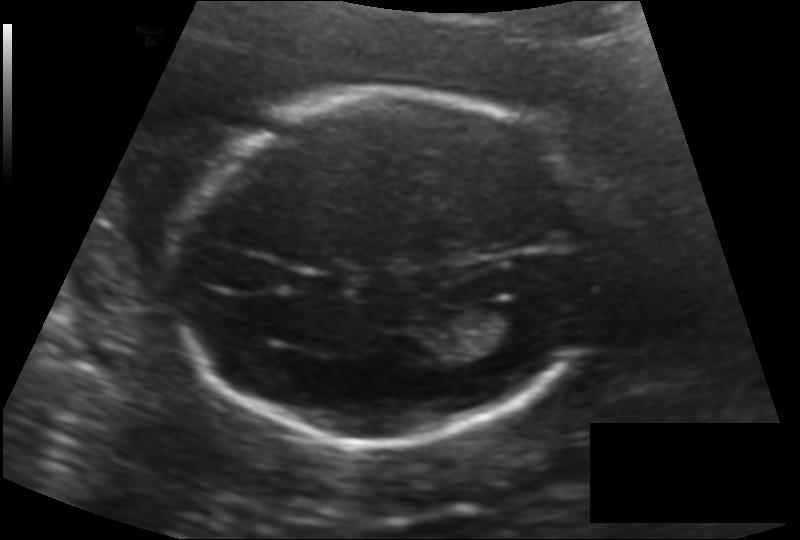
Fetal head ultrasound. Image width: 112.2 mm. Locate the fetal head and, if visible, the cavum septum pellucidum (CSP) and lateral ventricle (LV). Give bounding boxes as [x1,y1,x2,y2].

Head: [169,91,594,445]
CSP: [295,273,347,295]
Lateral ventricle: [473,303,547,357]